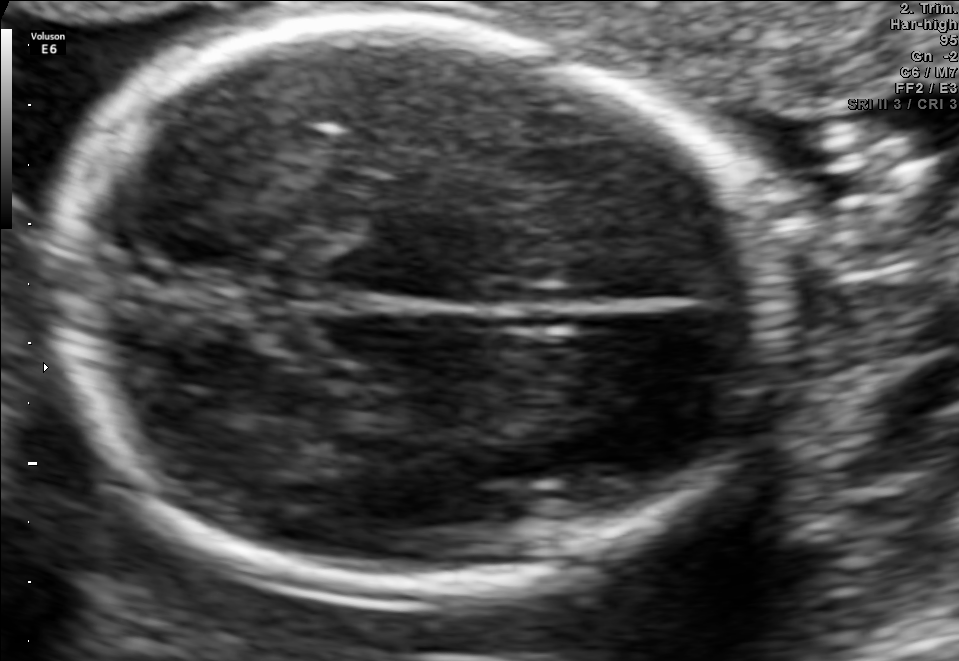
Fetal brain, trans-thalamic plane. Where is the fetal head?

Head bounding box: [52,23,759,586]